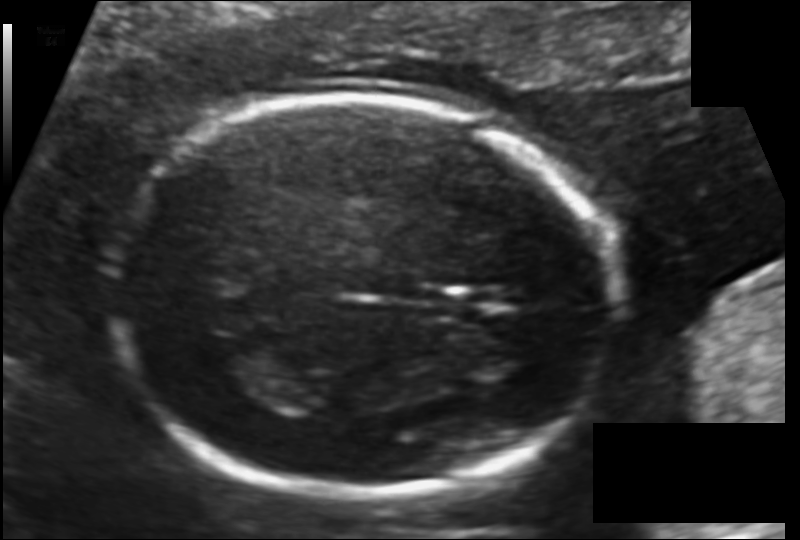
Estimate the fetal head circumference from this 2D ultrasound. Image width: 92.9 mm.

Head circumference: 171.5 mm.